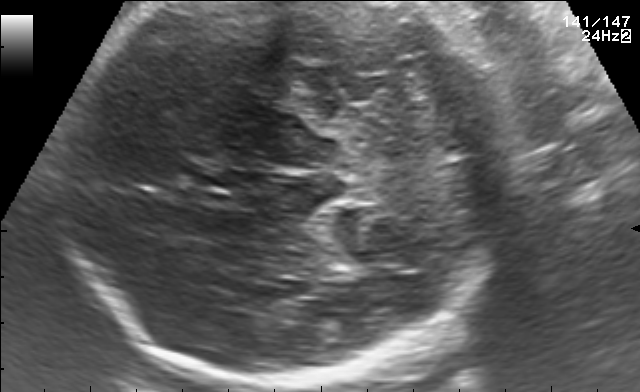
In this fetal brain, trans-cerebellum plane, give the bounding box of the fetal head.

[67,4,498,385]